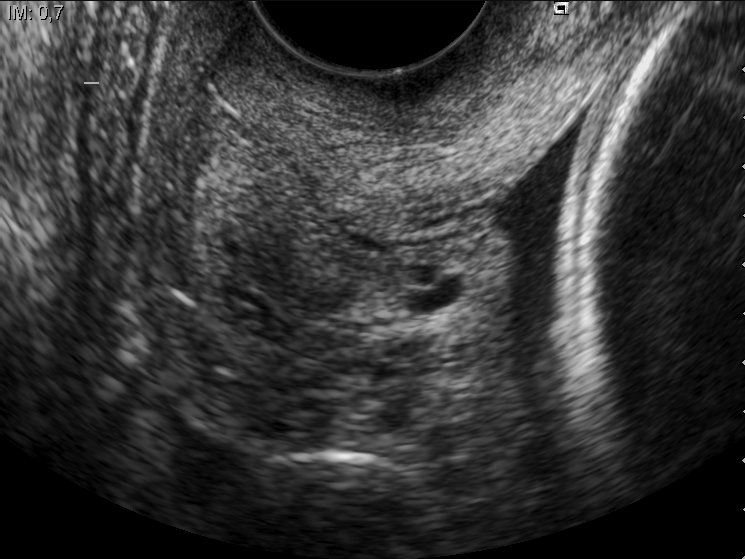
This is a 2D ultrasound frame. Does it show fetal abdomen, fetal brain, fetal femur, fetal thorax, maternal cervix, or other? If it's fetal brain and one of the three standard brain planes (trans-thalamic, trans-cerebellum, trans-ventricular), name which.

Maternal cervix